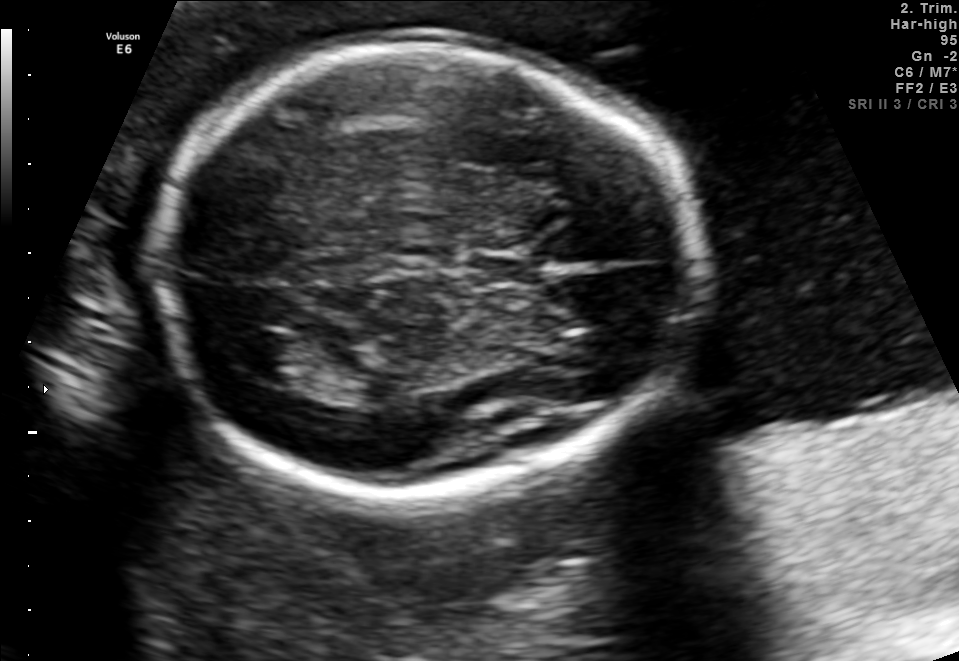
In this fetal brain, trans-thalamic plane, give the bounding box of the cavum septum pellucidum.

[471,252,535,285]